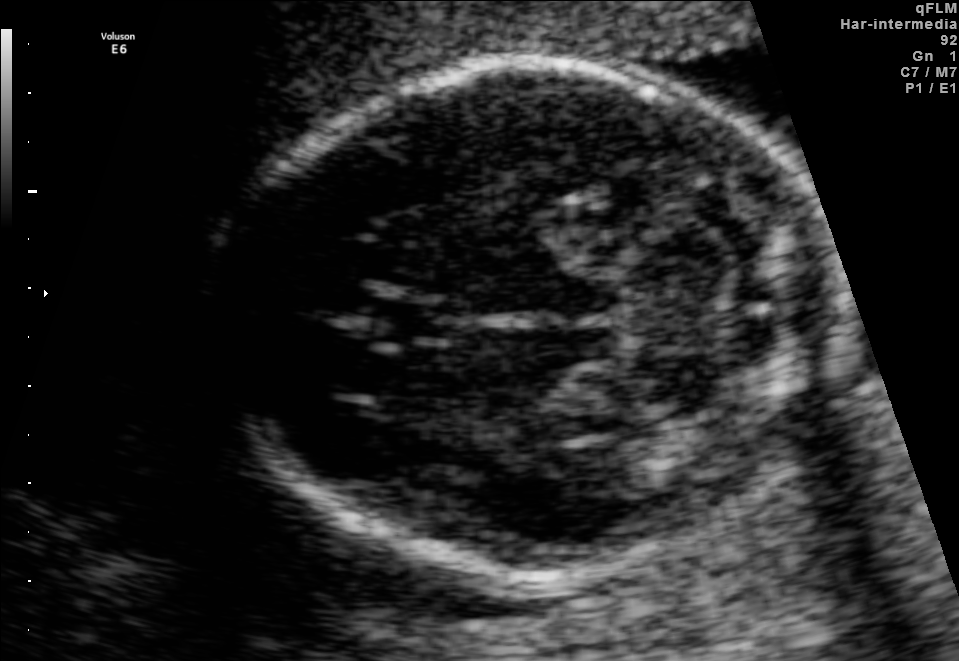
Fetal brain, trans-cerebellum plane. Where is the cavum septum pellucidum?

CSP bounding box: [371,297,452,345]